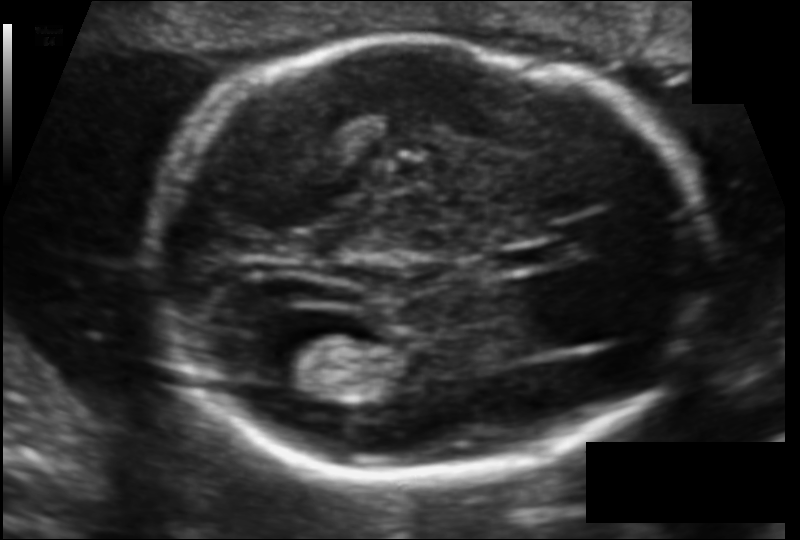
In this fetal head ultrasound, give the bounding box of the lateral ventricle. Image width: 84.9 mm.

[252,335,343,390]